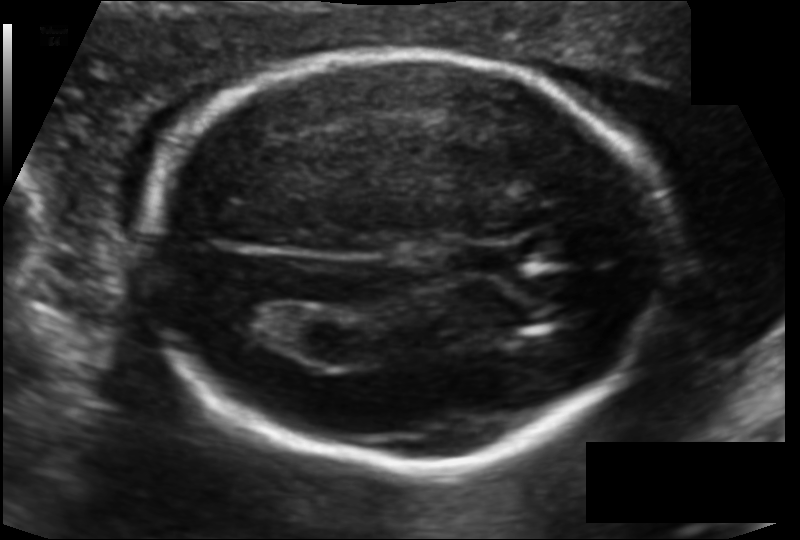
Fetal head ultrasound. Image width: 91.7 mm. Locate the fetal head and, if visible, the cavum septum pellucidum (CSP) and lateral ventricle (LV). Give bounding boxes as [x1,y1,x2,y2].

Head: [143,54,668,466]
CSP: [458,239,519,279]